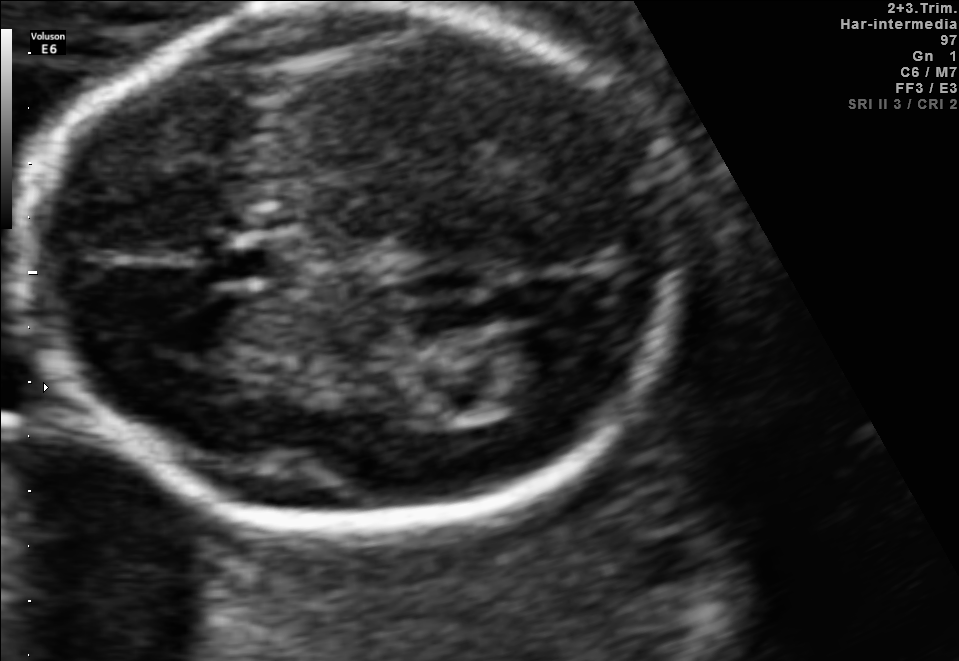
In this fetal brain, trans-thalamic plane, give the bounding box of the fetal head.

[16,3,687,546]